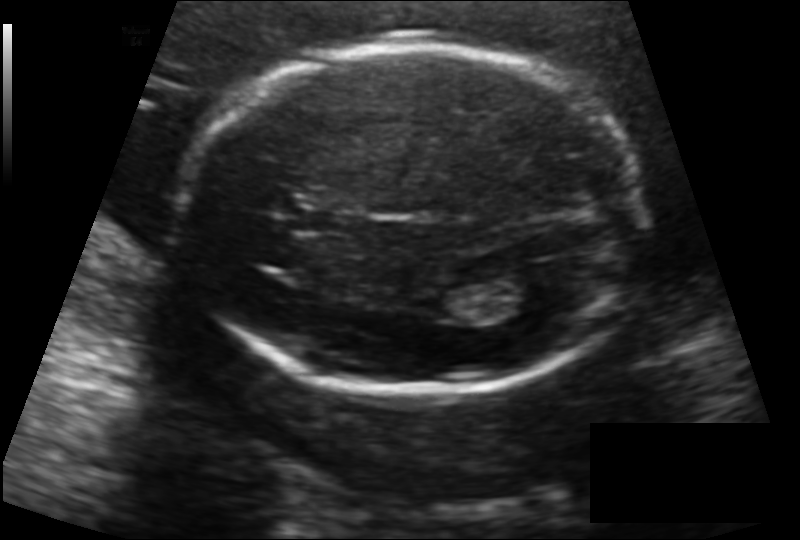
Fetal head ultrasound. Image width: 113.3 mm. Give [x1,y1,x2,y2] bounding boxes for each visible structure among: fetal head, CSP, LV.

Head: [180,47,647,394]
CSP: [291,204,358,238]
Lateral ventricle: [489,268,558,320]